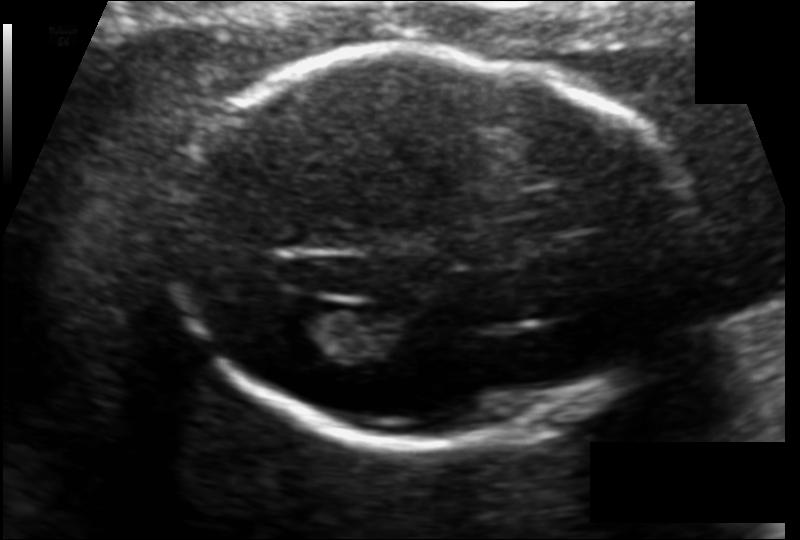
From this fetal ultrasound, estimate the head circumference (image width 96.2 mm).

Head circumference: 181.0 mm.